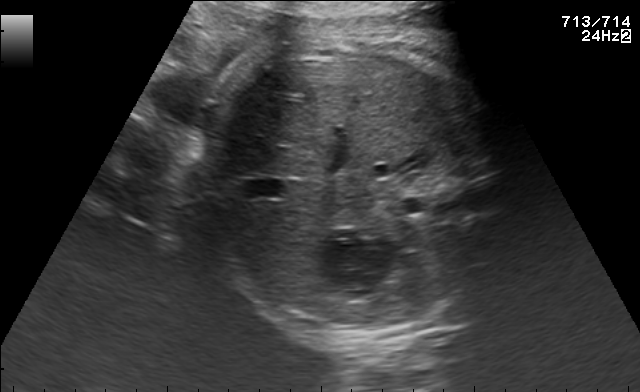
This is a 2D ultrasound frame. Does it show fetal abdomen, fetal brain, fetal femur, fetal thorax, maternal cervix, or other? If it's fetal brain and one of the three standard brain planes (trans-thalamic, trans-cerebellum, trans-ventricular), name which.

Fetal abdomen